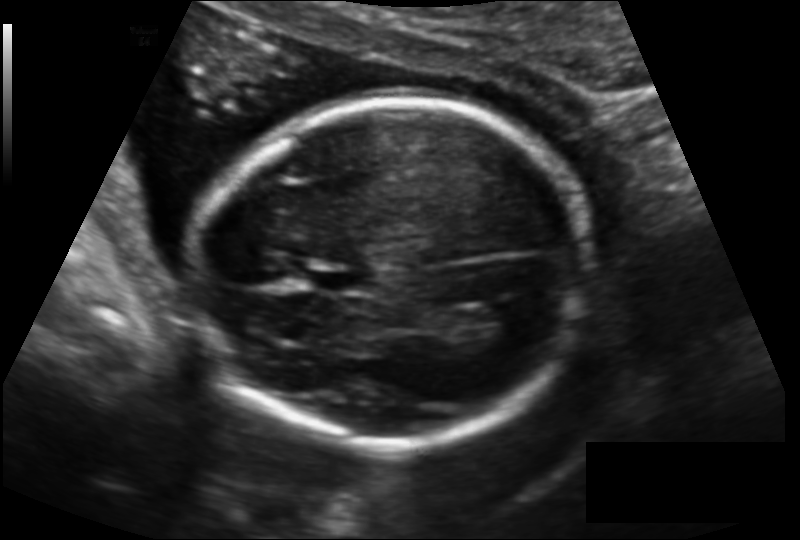
Fetal head ultrasound. Image width: 111.8 mm. Where is the lateral ventricle?

Lateral ventricle bounding box: [472,298,533,340]